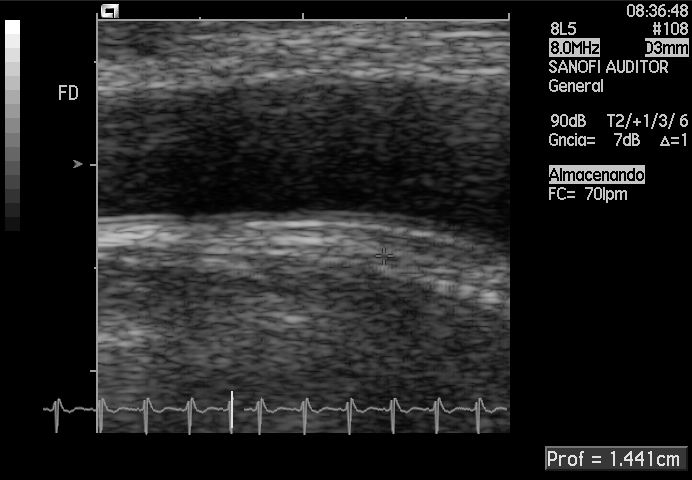
Identify the standard plane in this ultrasound image: fetal abdomen, fetal brain, fetal femur, fetal thorax, maternal cervix, or other. If it's fetal brain and one of the three standard brain planes (trans-thalamic, trans-cerebellum, trans-ventricular), name which.

Other